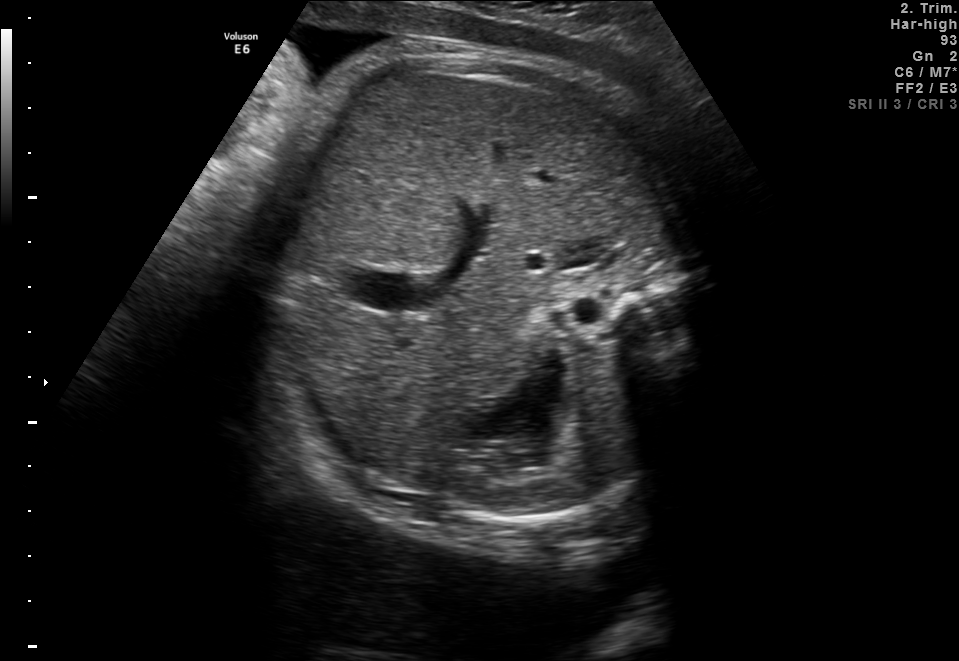
This is a 2D ultrasound frame. Does it show fetal abdomen, fetal brain, fetal femur, fetal thorax, maternal cervix, or other? If it's fetal brain and one of the three standard brain planes (trans-thalamic, trans-cerebellum, trans-ventricular), name which.

Fetal abdomen